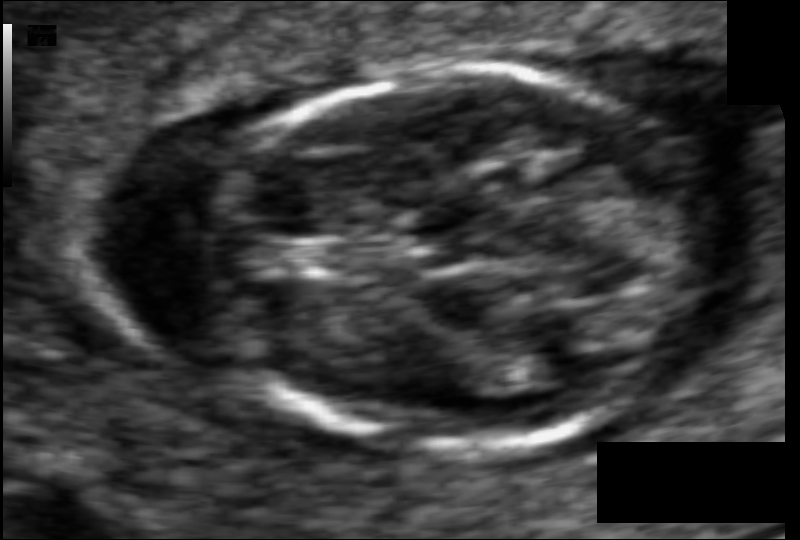
From this fetal ultrasound, estimate the head circumference (image width 46.1 mm).

Head circumference: 82.5 mm.